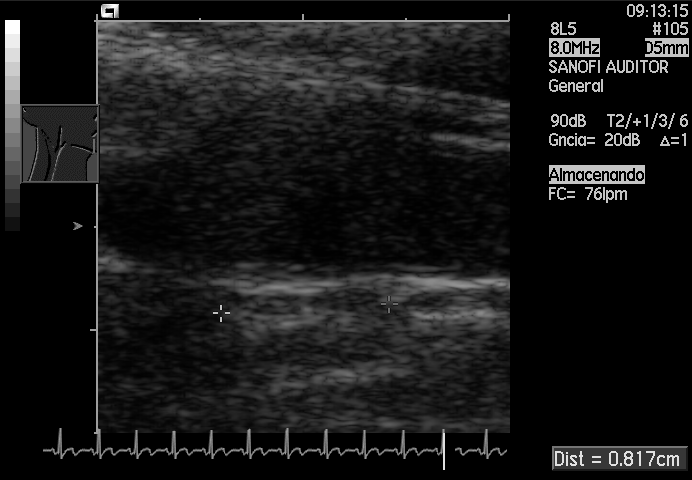
Classify this ultrasound image as one of these — fetal abdomen, fetal brain, fetal femur, fetal thorax, maternal cervix, or other. If it's fetal brain and one of the three standard brain planes (trans-thalamic, trans-cerebellum, trans-ventricular), name which.

Other